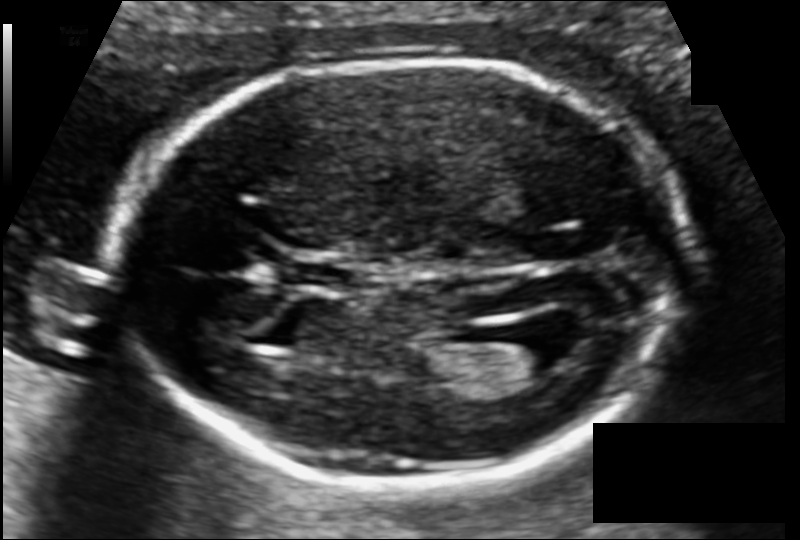
Fetal head ultrasound. Image width: 82.9 mm. Give [x1,y1,x2,y2] bounding boxes for each visible structure among: fetal head, CSP, LV.

Head: [115,60,683,484]
CSP: [288,262,347,287]
Lateral ventricle: [493,311,590,388]